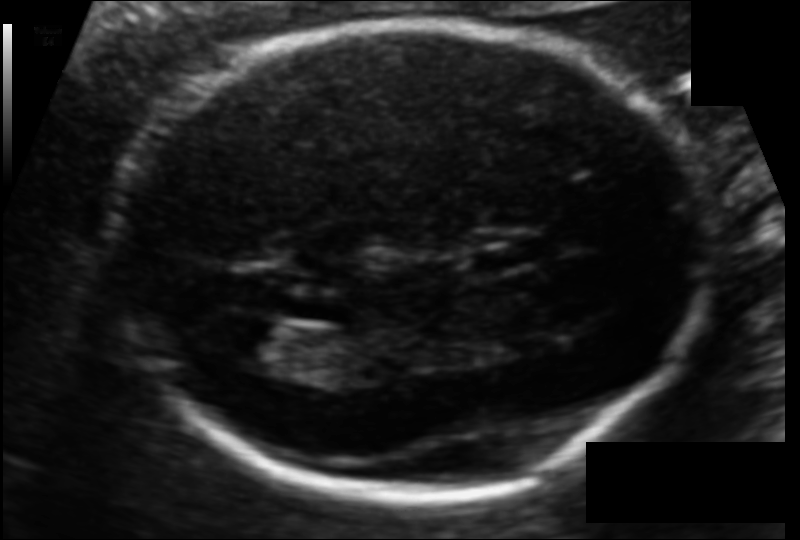
Fetal head ultrasound. Image width: 85.1 mm. Locate the fetal head.

Head: [118,21,707,491]